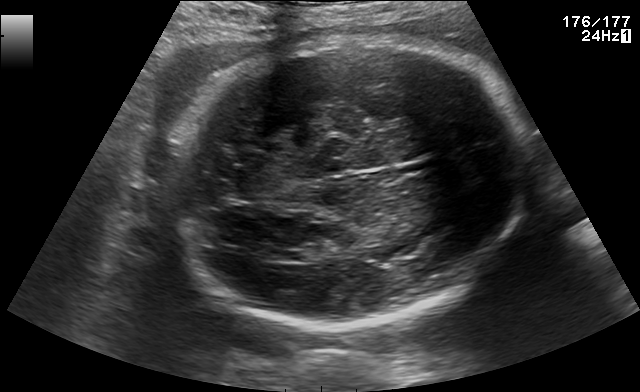
Fetal brain, trans-thalamic plane. Locate the fetal head.

Head: [164,37,527,321]